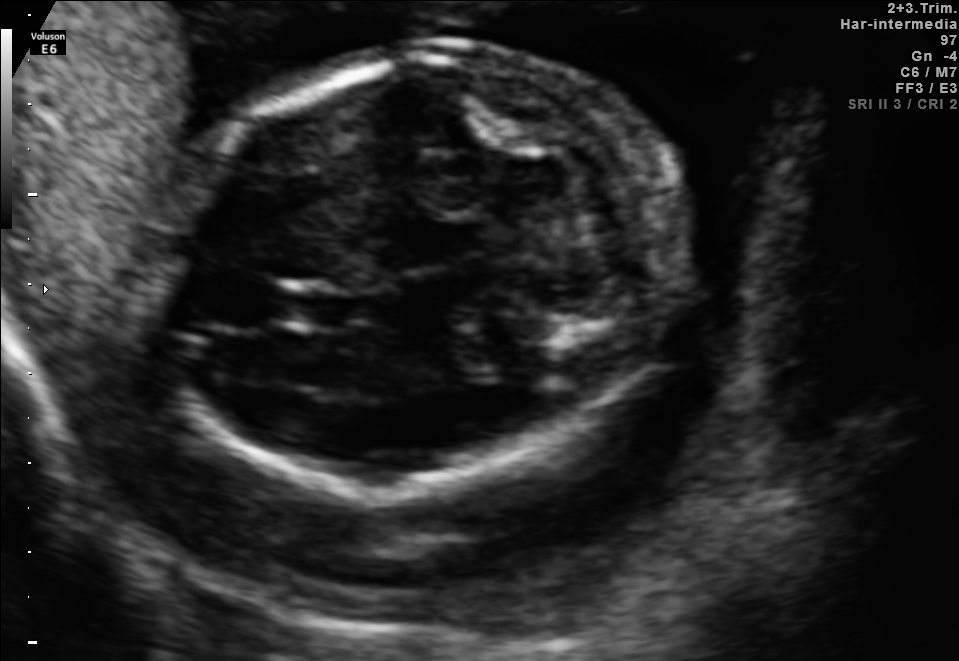
Fetal brain, trans-cerebellum plane. Where is the fetal head?

Head bounding box: [146,54,685,485]